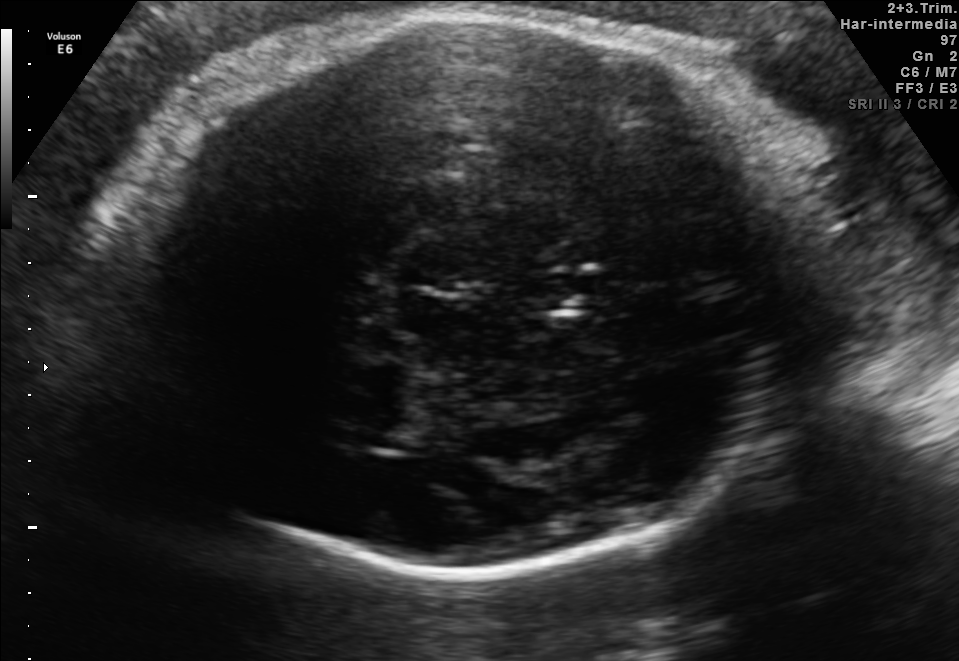
In this fetal brain, trans-thalamic plane, give bounding boxes for the head outline, cavum septum pellucidum (CSP), and lateral ventricle (LV), where visible.

Head: [89,14,818,567]
CSP: [530,275,597,309]
Lateral ventricle: [346,413,430,452]